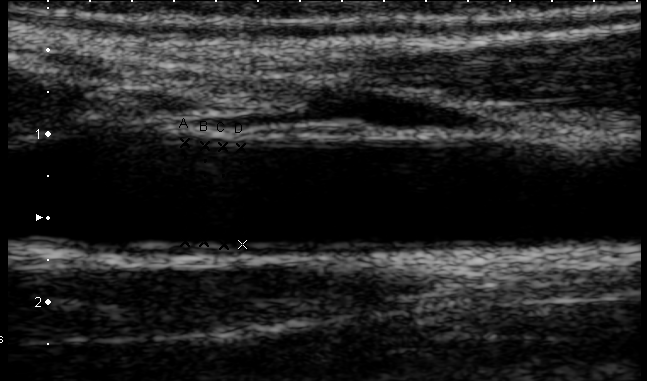
This is a 2D ultrasound frame. Does it show fetal abdomen, fetal brain, fetal femur, fetal thorax, maternal cervix, or other? If it's fetal brain and one of the three standard brain planes (trans-thalamic, trans-cerebellum, trans-ventricular), name which.

Other